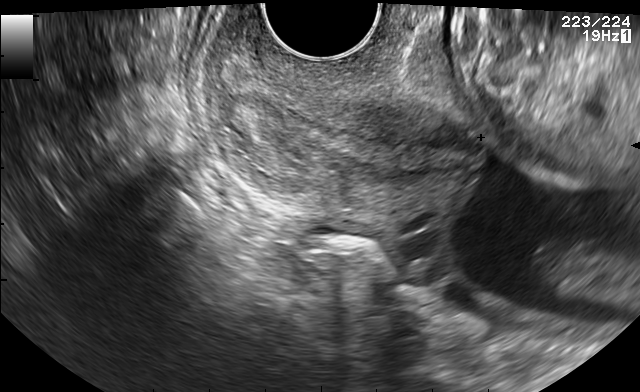
This is a 2D ultrasound frame. Does it show fetal abdomen, fetal brain, fetal femur, fetal thorax, maternal cervix, or other? If it's fetal brain and one of the three standard brain planes (trans-thalamic, trans-cerebellum, trans-ventricular), name which.

Other